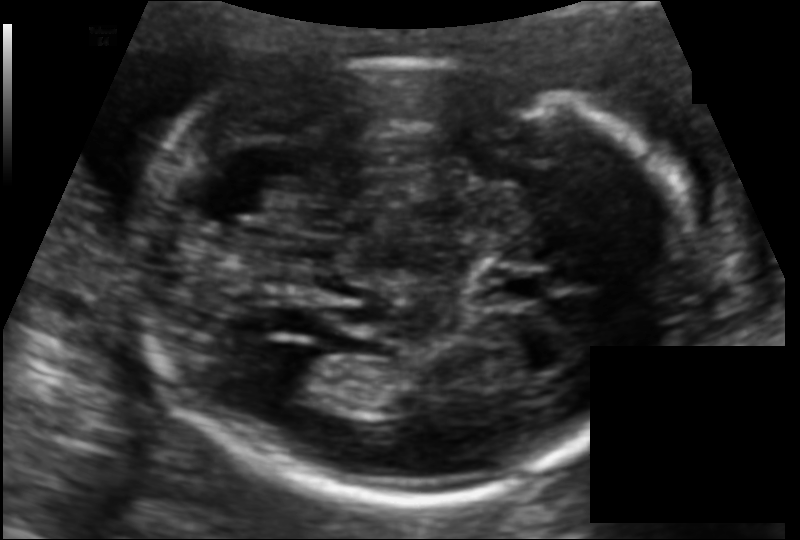
In this fetal head ultrasound, give the bounding box of the fetal head. Image width: 91.9 mm.

[137,60,687,500]